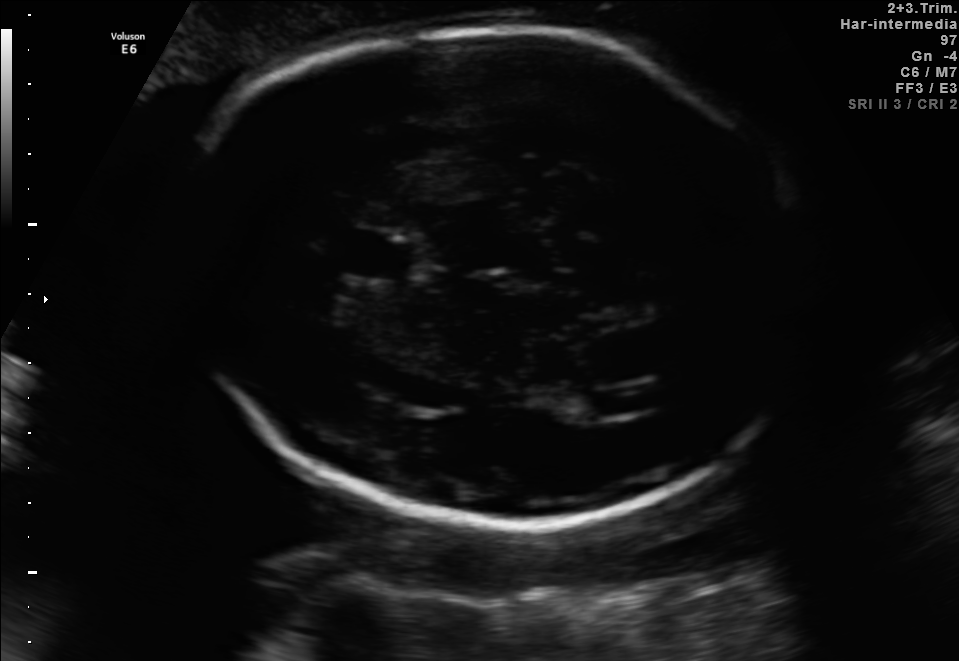
In this fetal brain, trans-ventricular plane, give bounding boxes for the head outline, cavum septum pellucidum (CSP), and lateral ventricle (LV), where visible.

Head: [160,14,831,533]